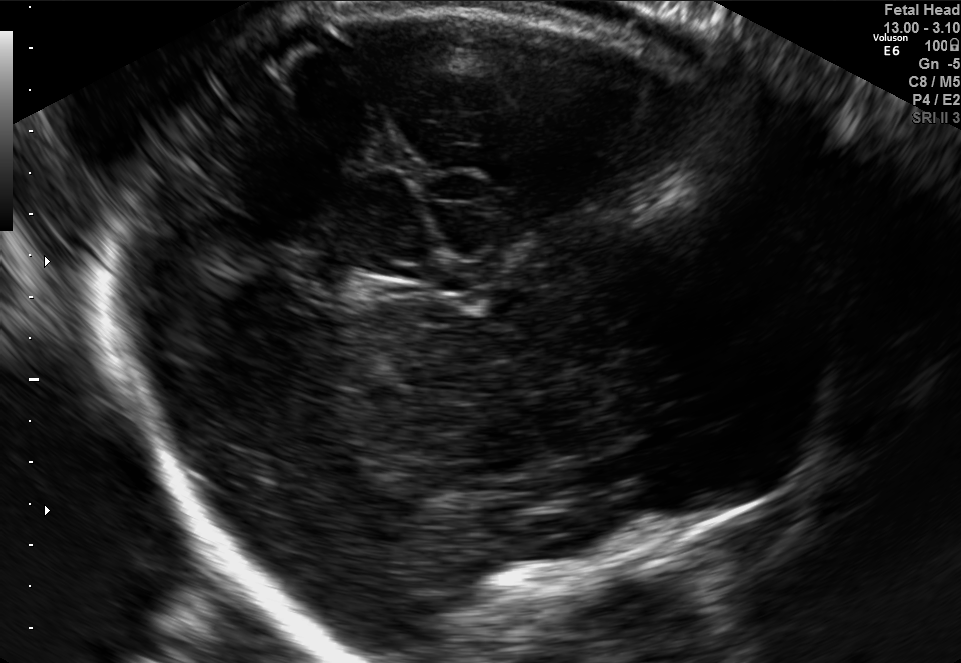
Classify this ultrasound image as one of these — fetal abdomen, fetal brain, fetal femur, fetal thorax, maternal cervix, or other. If it's fetal brain and one of the three standard brain planes (trans-thalamic, trans-cerebellum, trans-ventricular), name which.

Other